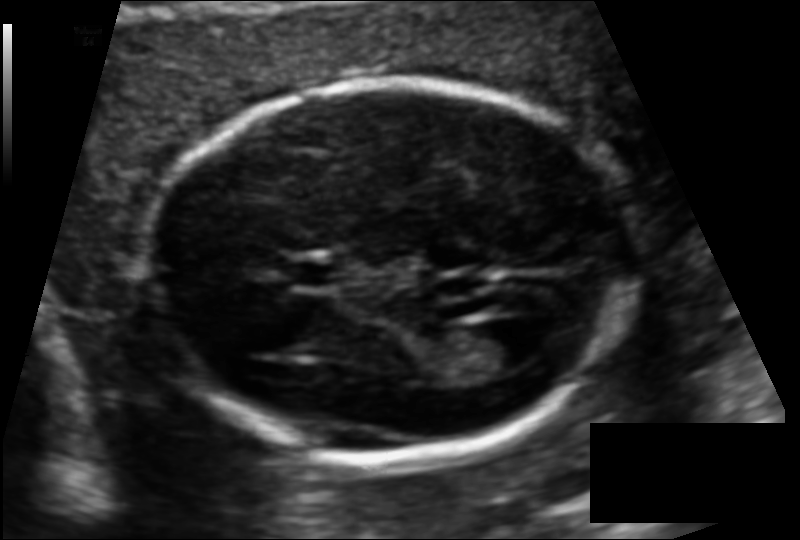
In this fetal head ultrasound, give bounding boxes for the head outline, cavum septum pellucidum (CSP), and lateral ventricle (LV), where visible. Image width: 88.0 mm.

Head: [148,79,631,457]
CSP: [288,262,339,285]
Lateral ventricle: [462,311,551,378]